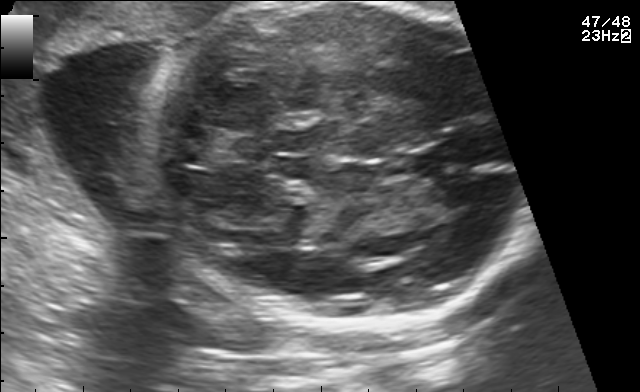
In this fetal brain, trans-thalamic plane, give the bounding box of the cavum septum pellucidum.

[408,140,456,173]